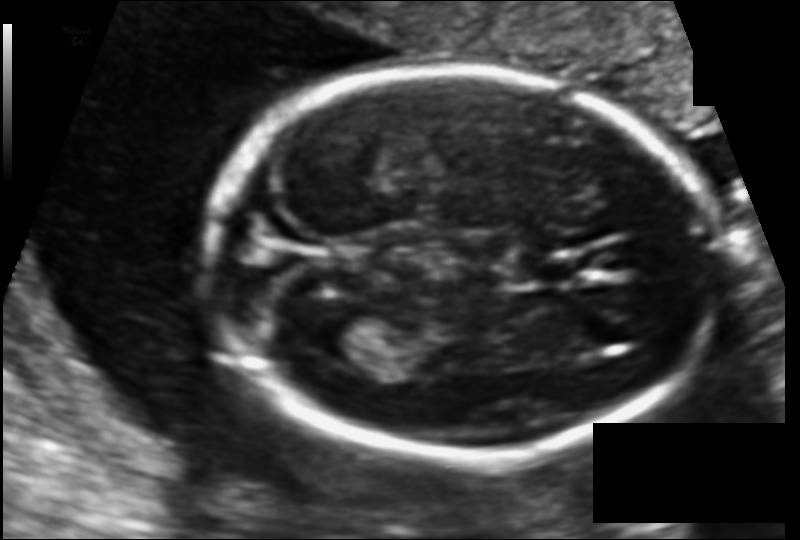
From this fetal ultrasound, estimate the head circumference (image width 86.7 mm).

Head circumference: 155.8 mm.